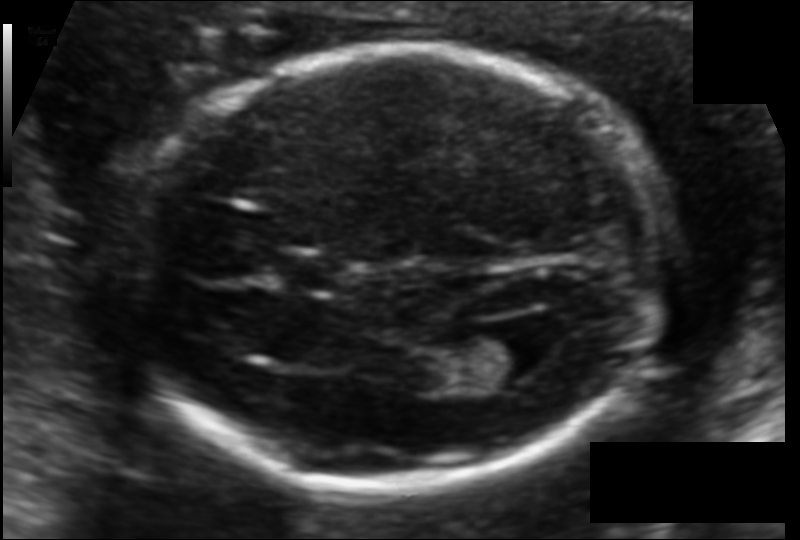
In this fetal head ultrasound, give the bounding box of the fetal head. Image width: 86.5 mm.

[134,50,667,490]